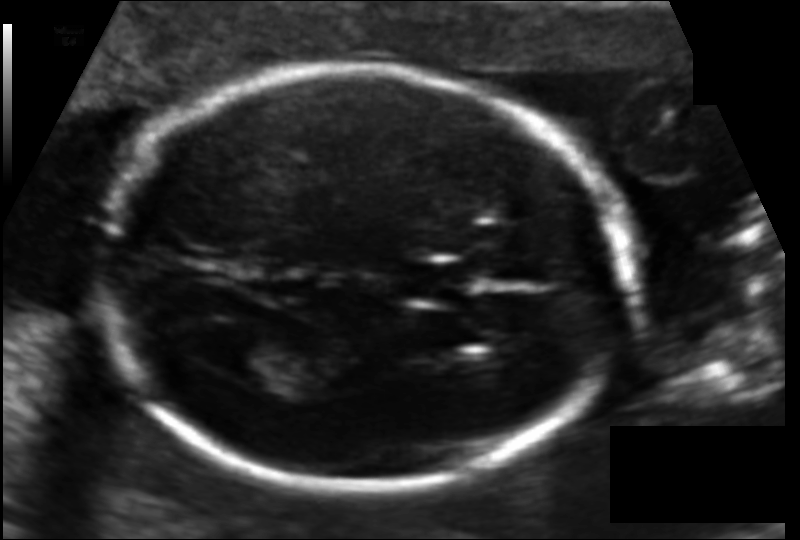
Fetal head ultrasound. Image width: 91.0 mm. Locate the fetal head.

Head: [102,69,630,489]